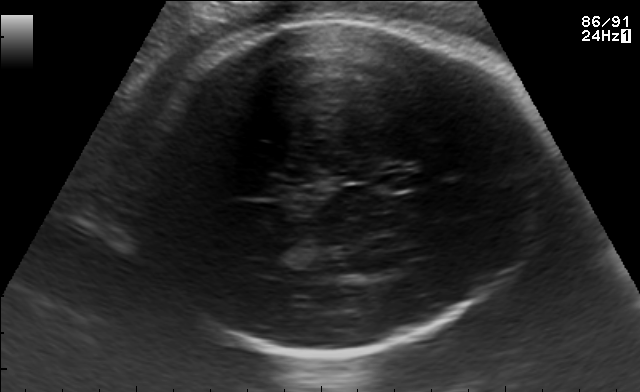
Which standard ultrasound plane is shown: fetal abdomen, fetal brain, fetal femur, fetal thorax, maternal cervix, or other? If it's fetal brain and one of the three standard brain planes (trans-thalamic, trans-cerebellum, trans-ventricular), name which.

Fetal brain (trans-thalamic plane)